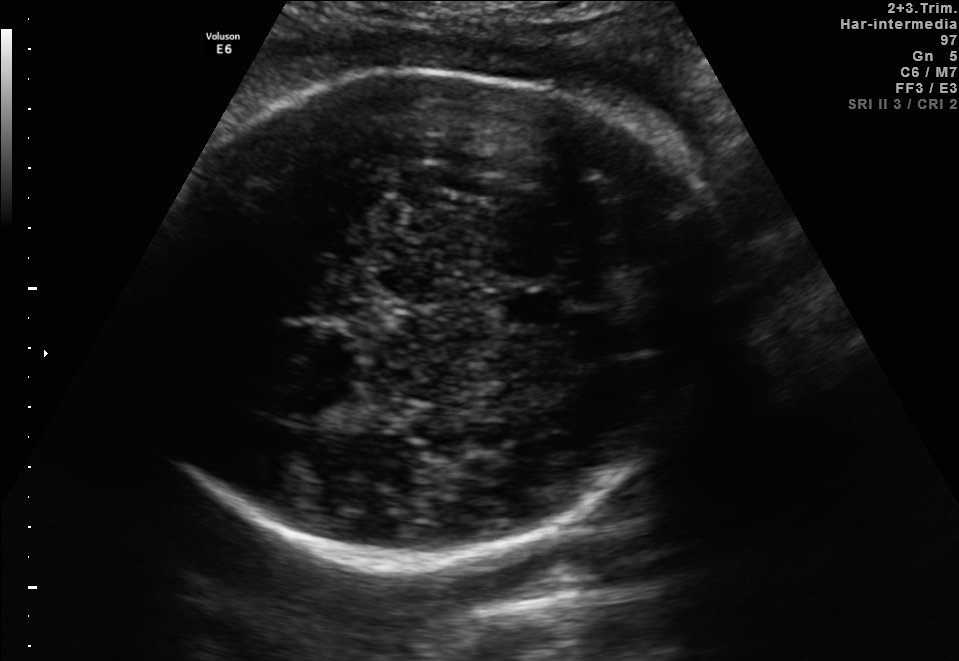
In this fetal brain, trans-thalamic plane, give the bounding box of the fetal head.

[139,75,726,572]